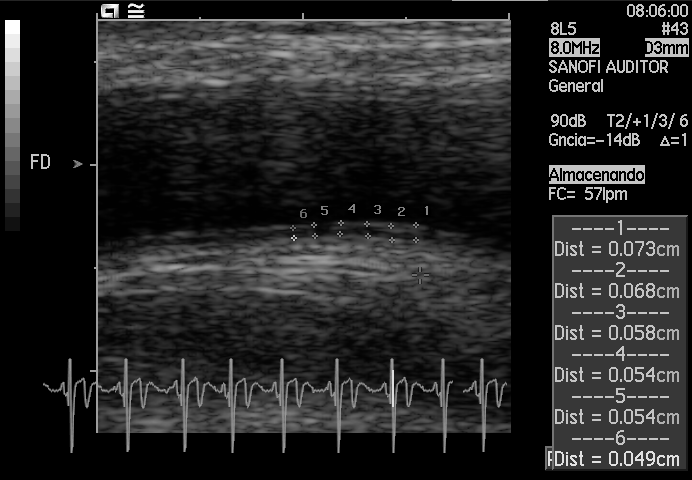
Which standard ultrasound plane is shown: fetal abdomen, fetal brain, fetal femur, fetal thorax, maternal cervix, or other? If it's fetal brain and one of the three standard brain planes (trans-thalamic, trans-cerebellum, trans-ventricular), name which.

Other